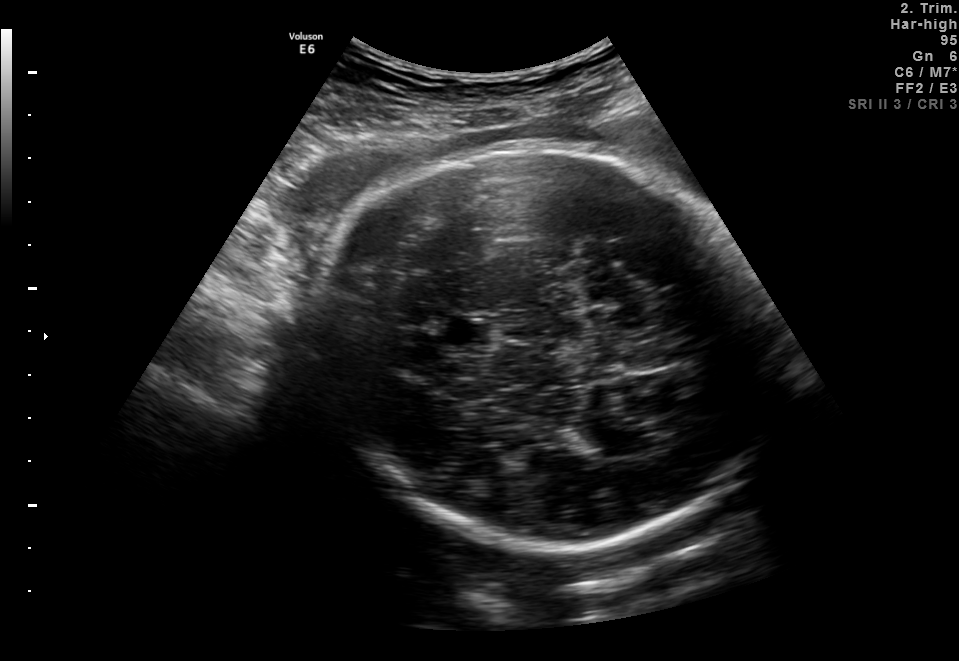
In this fetal brain, trans-thalamic plane, give bounding boxes for the head outline, cavum septum pellucidum (CSP), and lateral ventricle (LV), where visible.

Head: [313,139,764,556]
CSP: [444,318,492,347]
Lateral ventricle: [563,421,624,454]